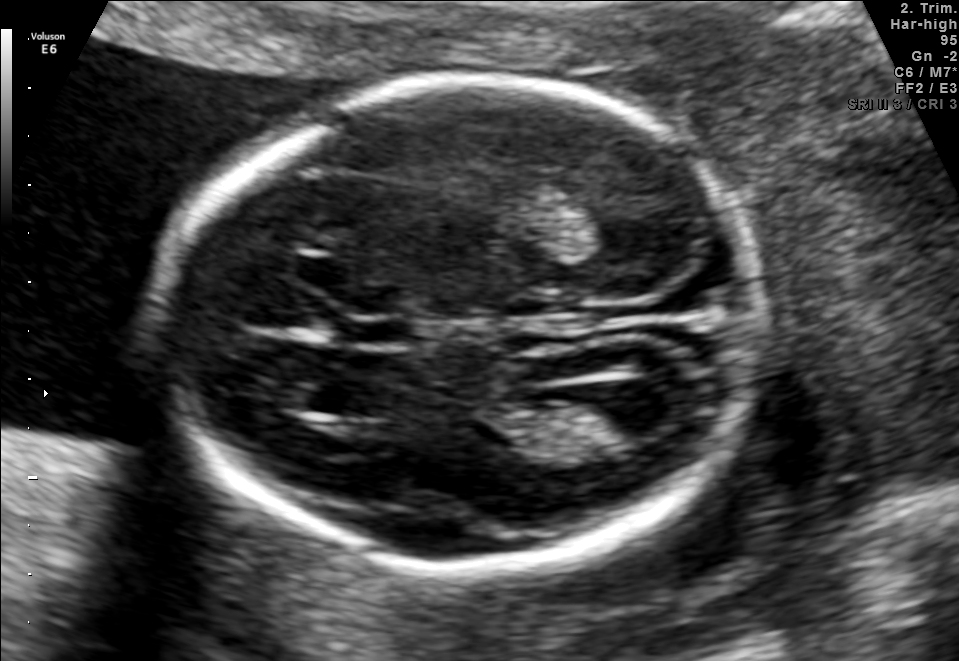
Fetal brain, trans-ventricular plane. Locate the cavum septum pellucidum.

CSP: [334,314,423,347]